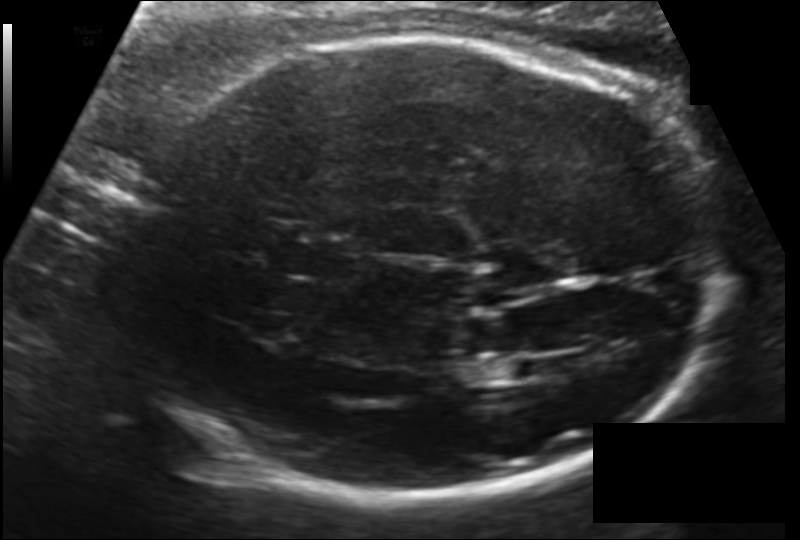
Estimate the fetal head circumference from this 2D ultrasound.

Head circumference: 258.8 mm (image width 120.6 mm).